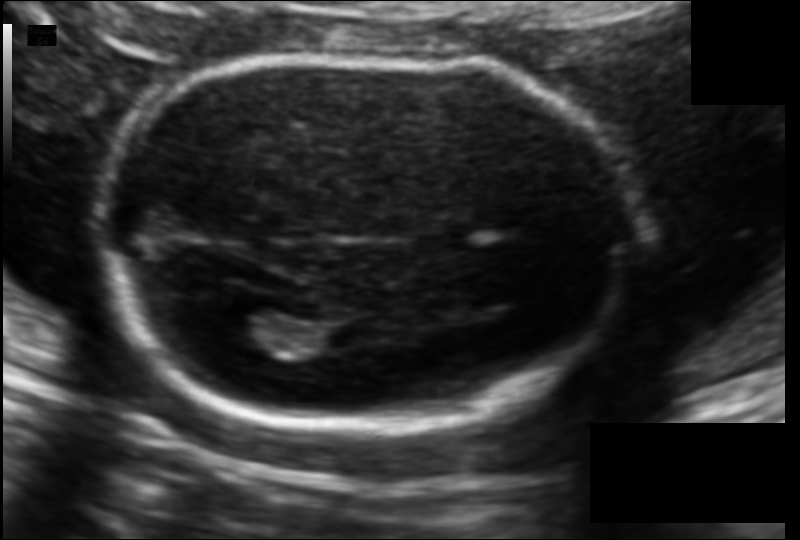
In this fetal head ultrasound, give the bounding box of the fetal head. Image width: 90.5 mm.

[95,57,642,429]